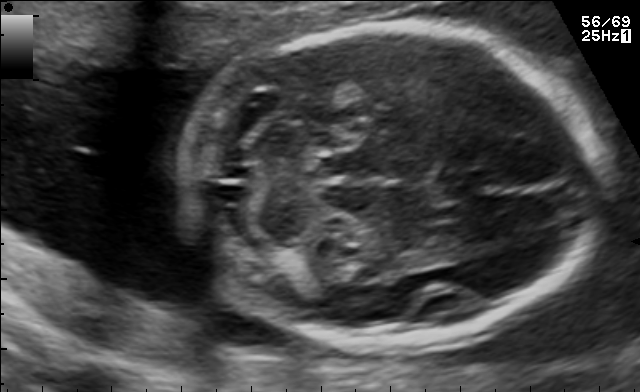
In this fetal brain, trans-cerebellum plane, give the bounding box of the cavum septum pellucidum.

[429,162,497,208]